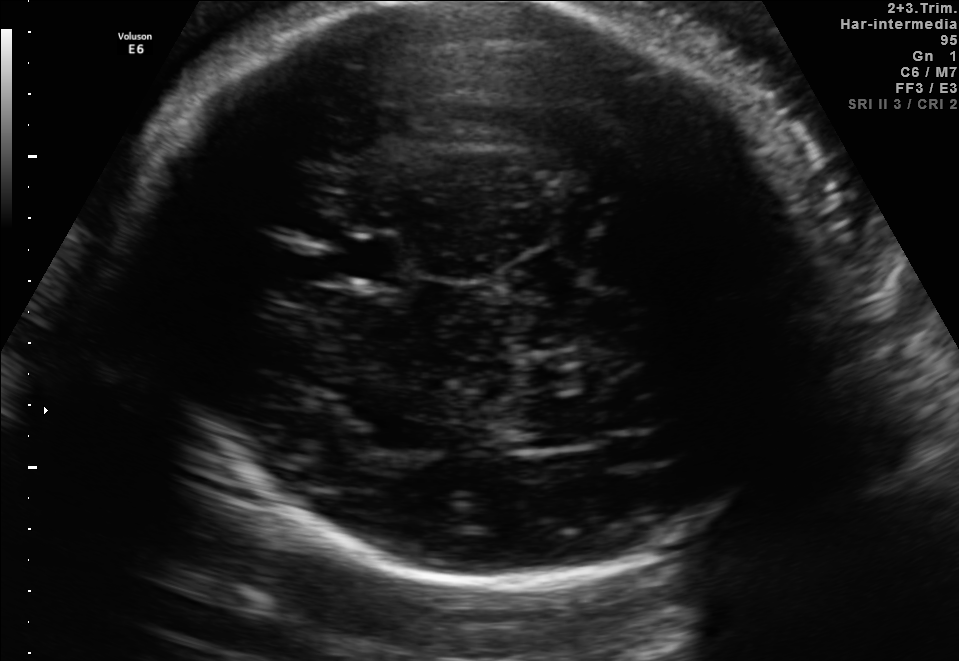
Fetal brain, trans-thalamic plane. Locate the lateral ventricle.

Lateral ventricle: [501,395,605,453]